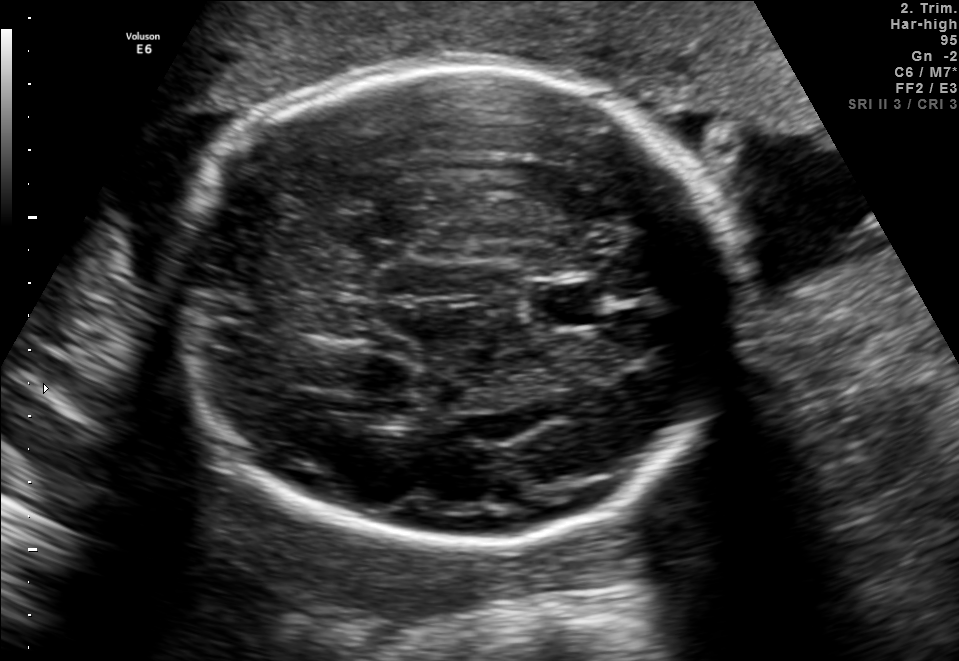
In this fetal brain, trans-thalamic plane, give the bounding box of the cavum septum pellucidum.

[533,281,603,330]